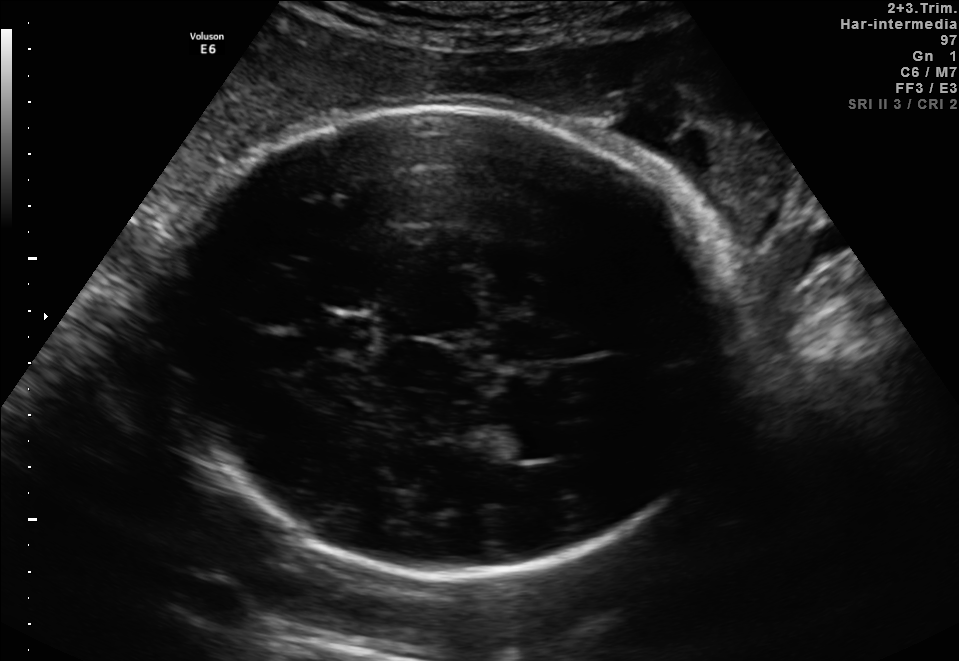
Fetal brain, trans-thalamic plane. Locate the lateral ventricle.

Lateral ventricle: [471,416,571,465]